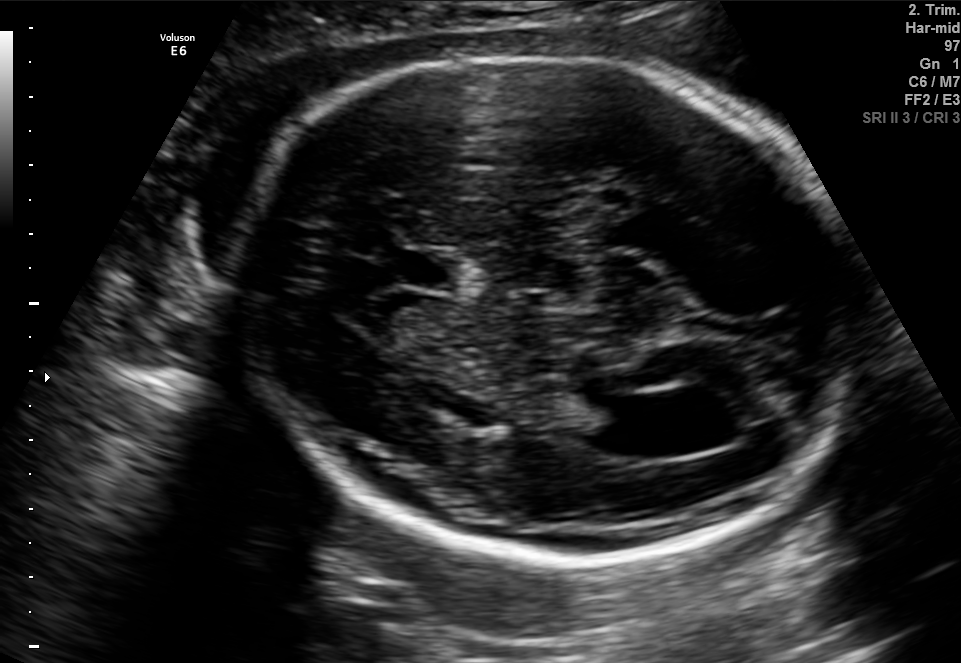
In this fetal brain, trans-ventricular plane, give the bounding box of the fetal head.

[221,46,862,563]